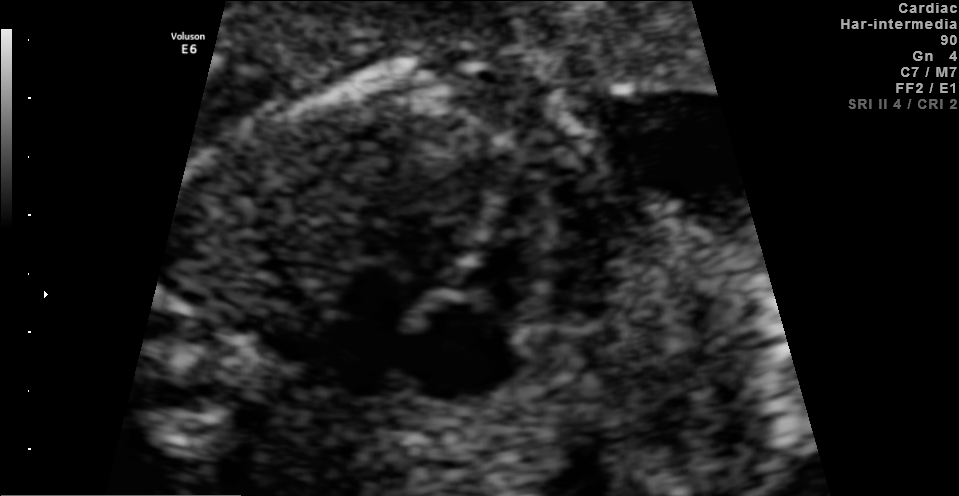
Classify this ultrasound image as one of these — fetal abdomen, fetal brain, fetal femur, fetal thorax, maternal cervix, or other. If it's fetal brain and one of the three standard brain planes (trans-thalamic, trans-cerebellum, trans-ventricular), name which.

Fetal thorax